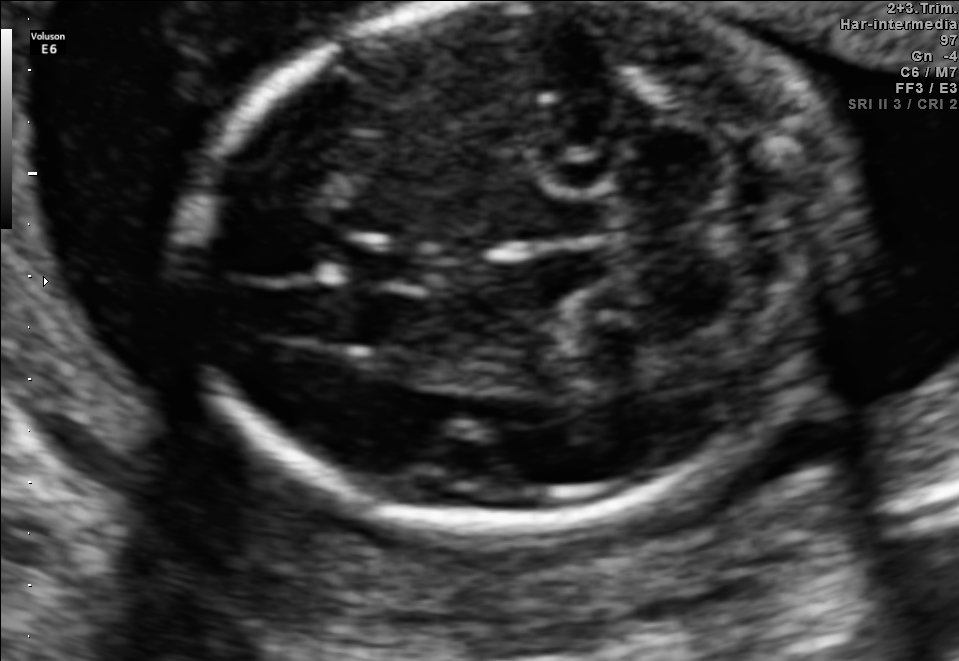
Classify this ultrasound image as one of these — fetal abdomen, fetal brain, fetal femur, fetal thorax, maternal cervix, or other. If it's fetal brain and one of the three standard brain planes (trans-thalamic, trans-cerebellum, trans-ventricular), name which.

Fetal brain (trans-cerebellum plane)